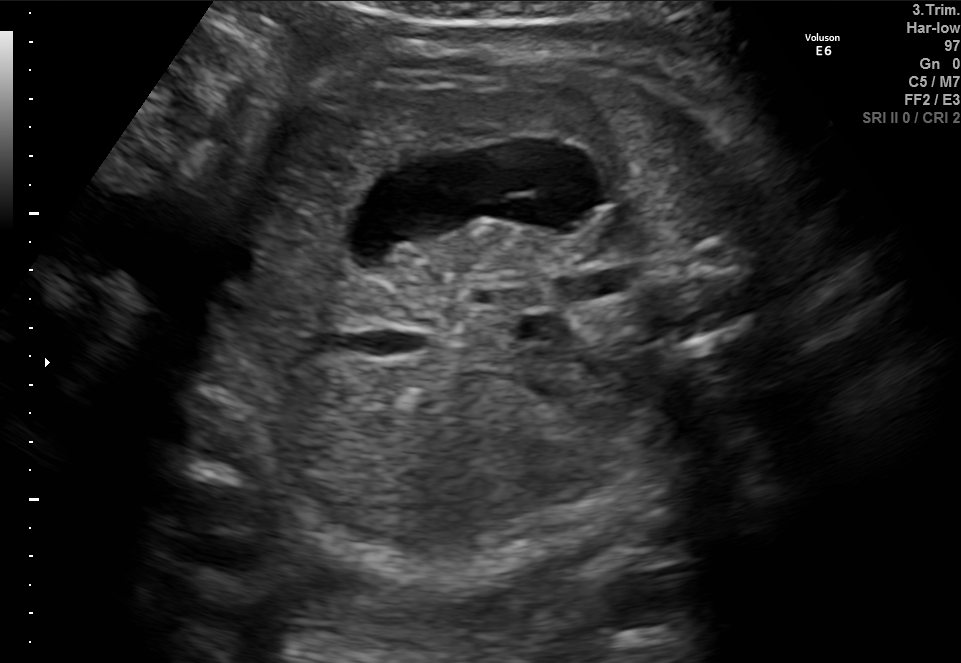
Which standard ultrasound plane is shown: fetal abdomen, fetal brain, fetal femur, fetal thorax, maternal cervix, or other? If it's fetal brain and one of the three standard brain planes (trans-thalamic, trans-cerebellum, trans-ventricular), name which.

Fetal abdomen